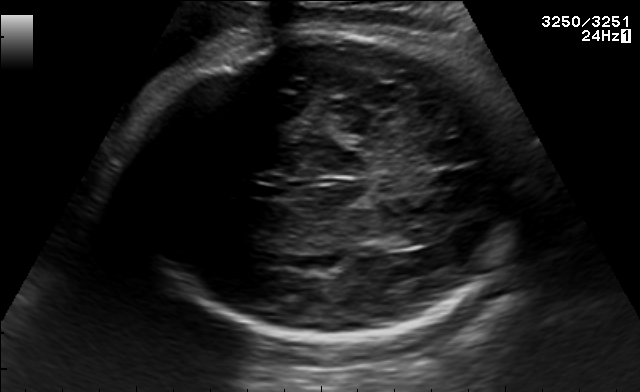
In this fetal brain, trans-thalamic plane, give the bounding box of the cavum septum pellucidum.

[250,183,283,200]